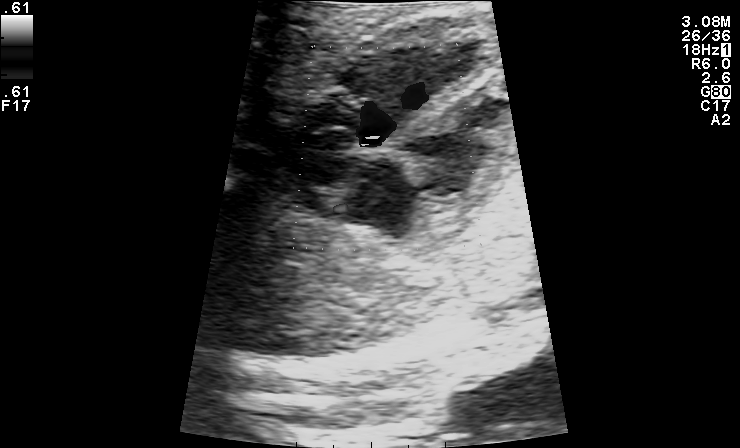
Identify the standard plane in this ultrasound image: fetal abdomen, fetal brain, fetal femur, fetal thorax, maternal cervix, or other. If it's fetal brain and one of the three standard brain planes (trans-thalamic, trans-cerebellum, trans-ventricular), name which.

Other